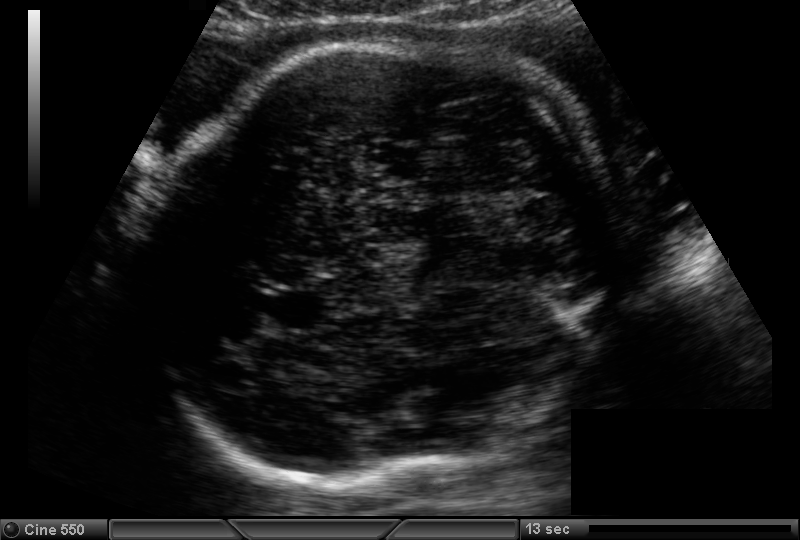
In this fetal head ultrasound, give the bounding box of the fetal head. Image width: 144.1 mm.

[142,43,608,484]